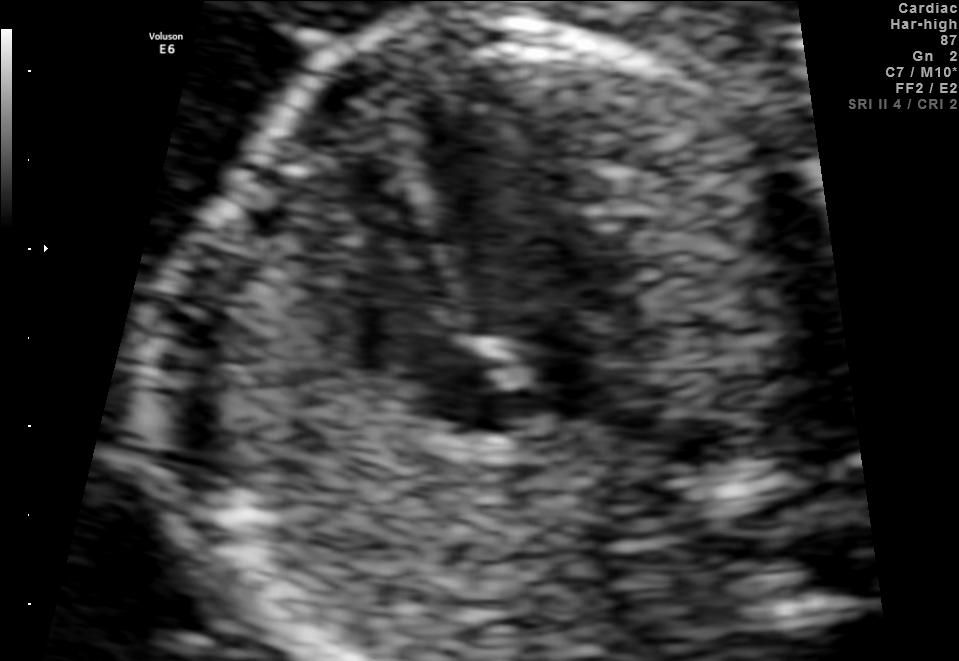
Which standard ultrasound plane is shown: fetal abdomen, fetal brain, fetal femur, fetal thorax, maternal cervix, or other? If it's fetal brain and one of the three standard brain planes (trans-thalamic, trans-cerebellum, trans-ventricular), name which.

Fetal thorax